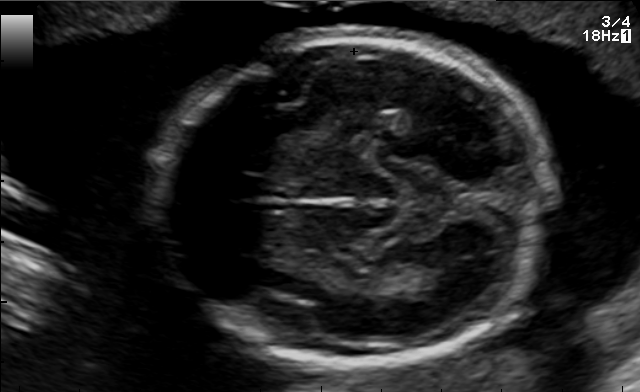
In this fetal brain, trans-thalamic plane, give bounding boxes for the head outline, cavum septum pellucidum (CSP), and lateral ventricle (LV), where visible.

Head: [155,37,545,365]